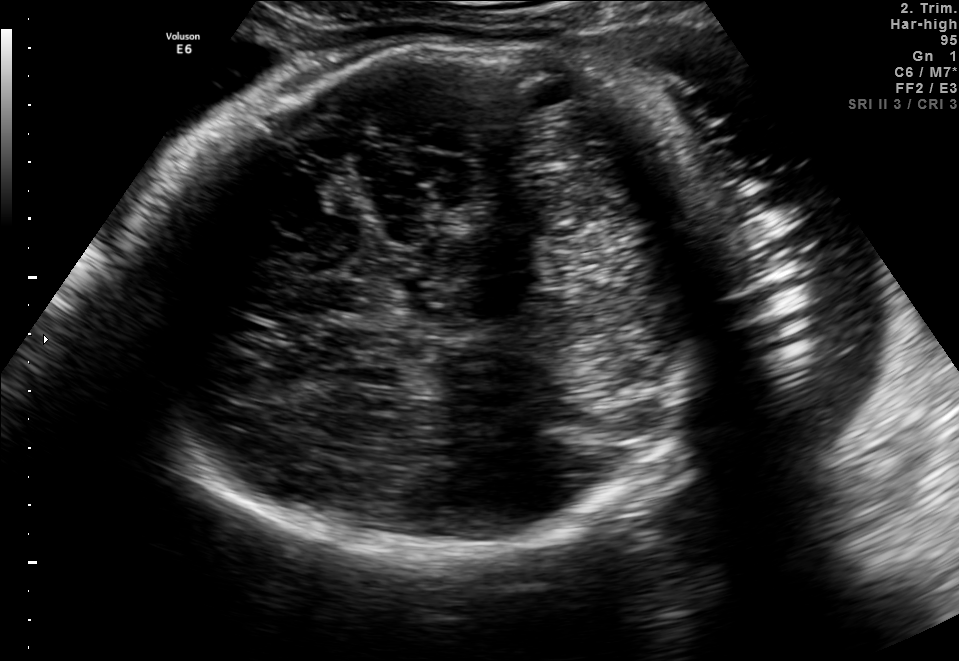
In this fetal brain, trans-thalamic plane, give bounding boxes for the head outline, cavum septum pellucidum (CSP), and lateral ventricle (LV), where visible.

Head: [129,35,796,560]